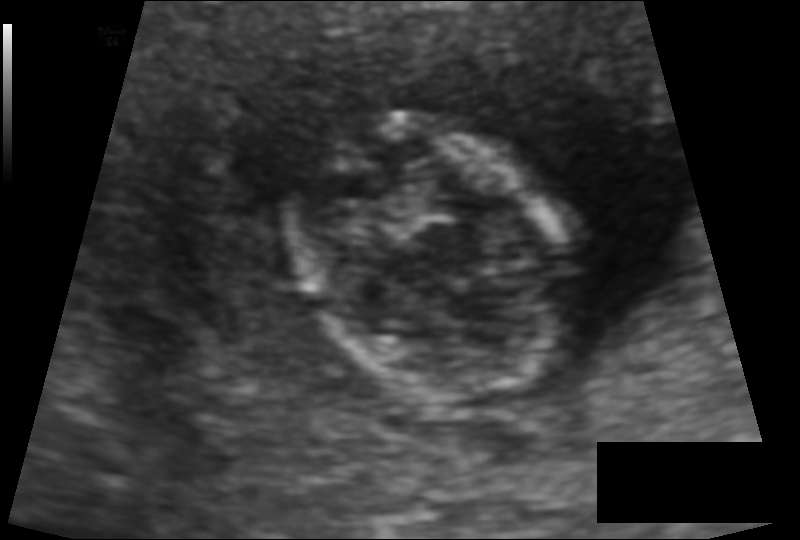
From this fetal ultrasound, estimate the head circumference (image width 72.9 mm).

Head circumference: 79.3 mm.